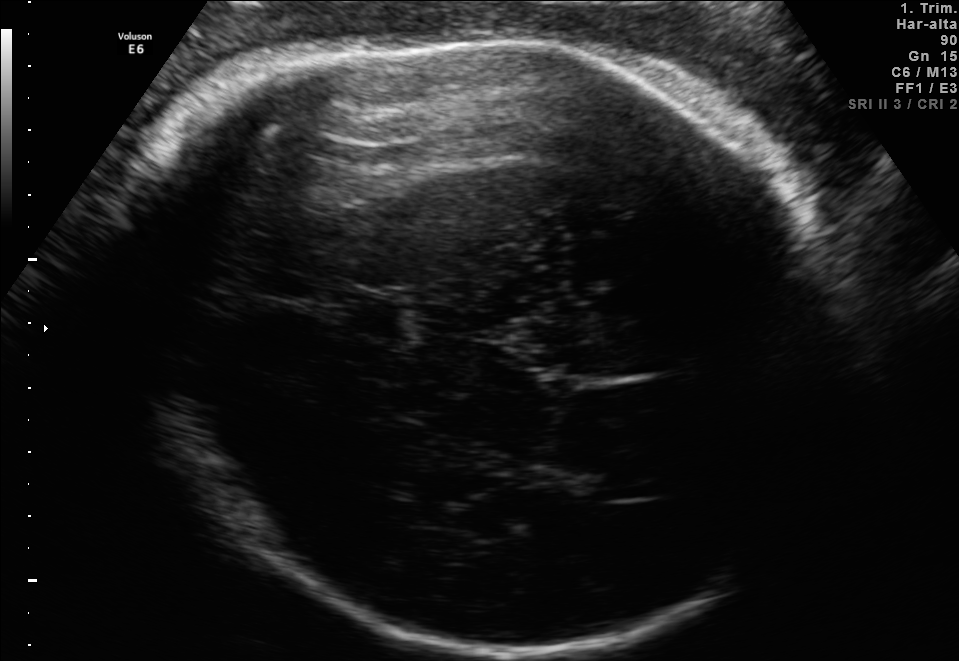
Fetal brain, trans-thalamic plane. Locate the lateral ventricle.

Lateral ventricle: [563,460,663,503]